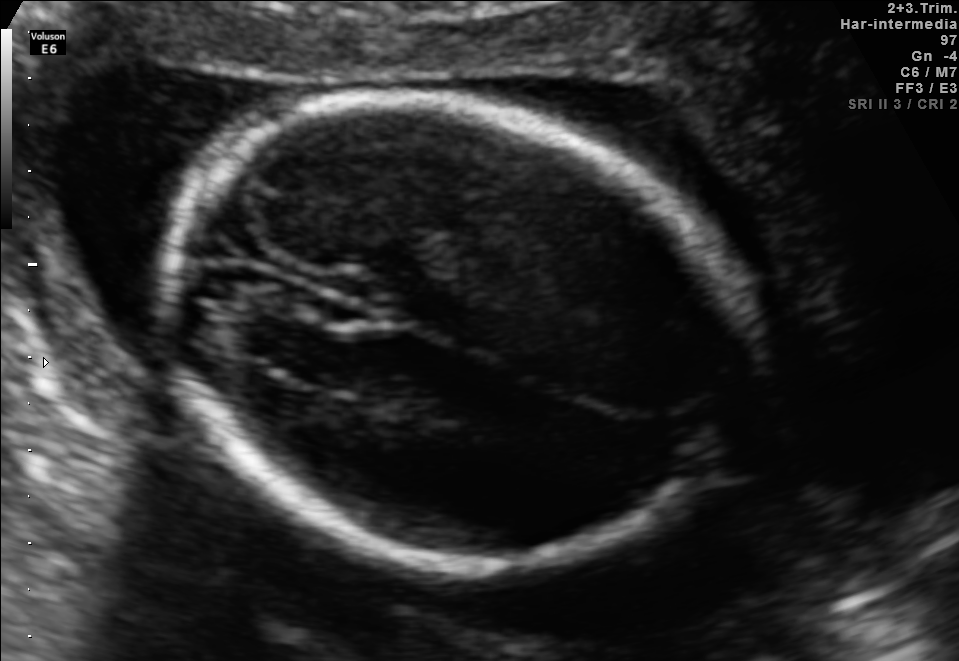
Fetal brain, trans-thalamic plane. Locate the fetal head and, if visible, the cavum septum pellucidum (CSP) and lateral ventricle (LV). Give bounding boxes as [x1,y1,x2,y2].

Head: [157,103,754,562]